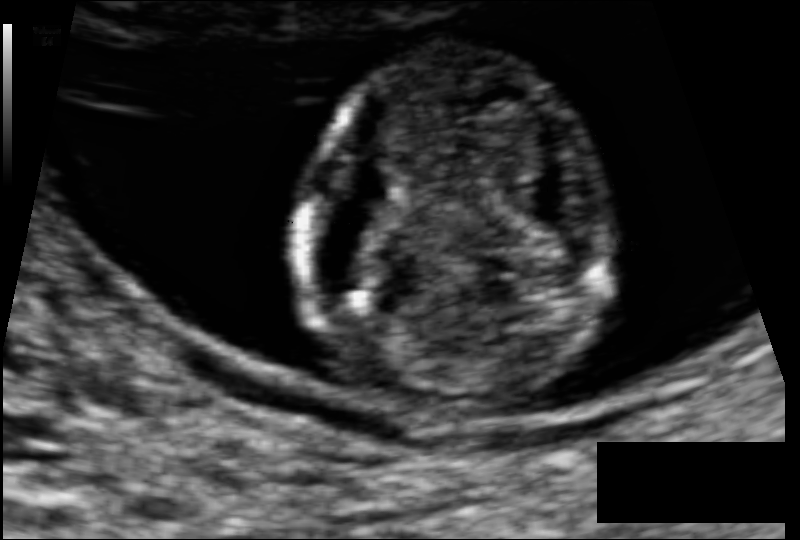
Estimate the fetal head circumference from this 2D ultrasound.

Head circumference: 80.5 mm (image width 59.5 mm).